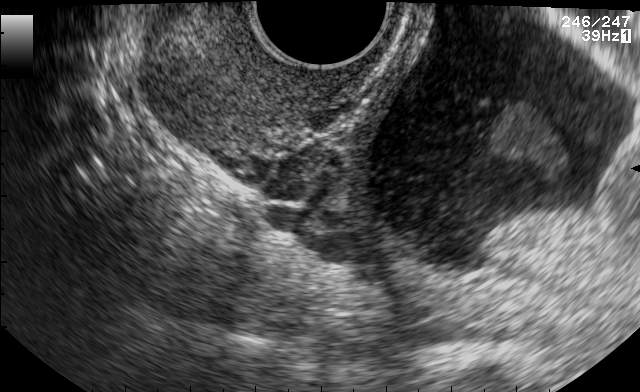
Identify the standard plane in this ultrasound image: fetal abdomen, fetal brain, fetal femur, fetal thorax, maternal cervix, or other. If it's fetal brain and one of the three standard brain planes (trans-thalamic, trans-cerebellum, trans-ventricular), name which.

Maternal cervix